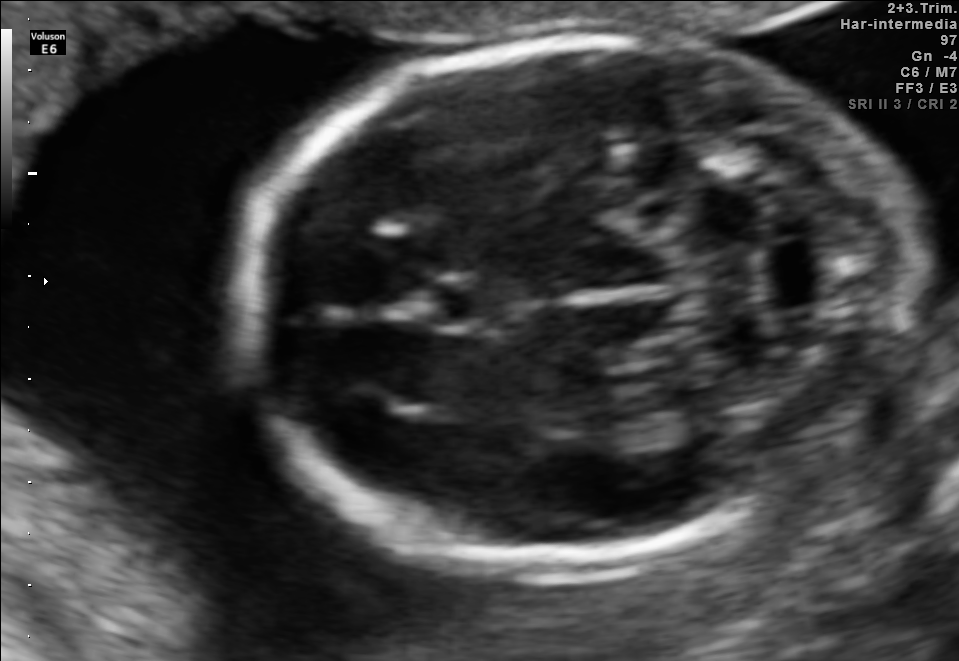
Fetal brain, trans-cerebellum plane. Where is the cavum septum pellucidum?

CSP bounding box: [425,273,520,332]